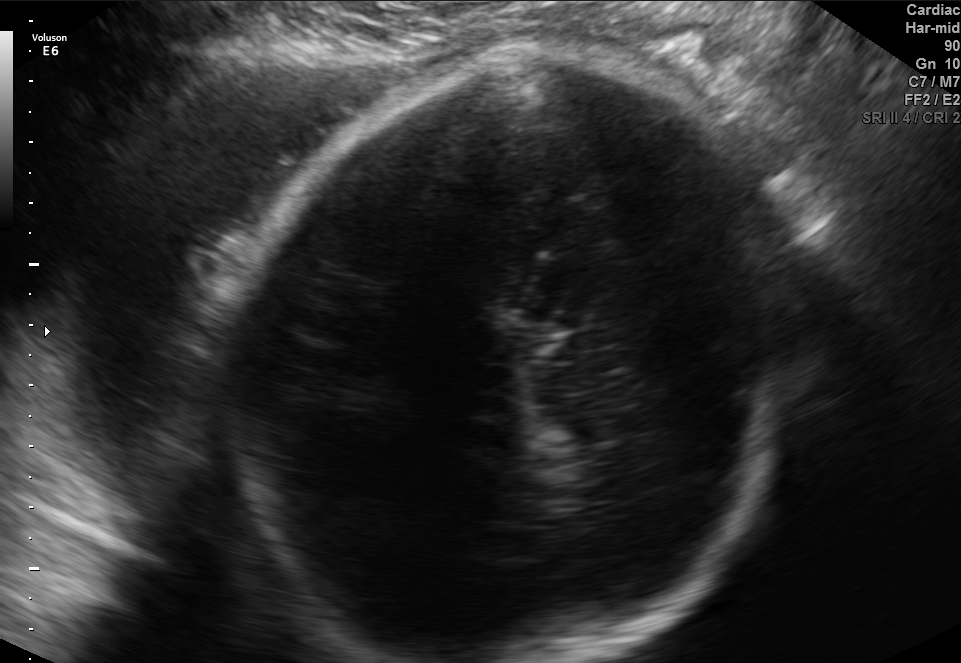
Fetal brain, trans-thalamic plane. Give [x1,y1,x2,y2] bounding boxes for each visible structure among: fetal head, CSP, LV.

Head: [228,57,799,662]